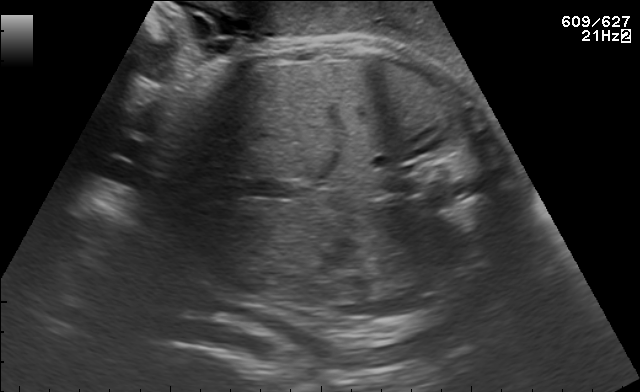
Classify this ultrasound image as one of these — fetal abdomen, fetal brain, fetal femur, fetal thorax, maternal cervix, or other. If it's fetal brain and one of the three standard brain planes (trans-thalamic, trans-cerebellum, trans-ventricular), name which.

Fetal abdomen